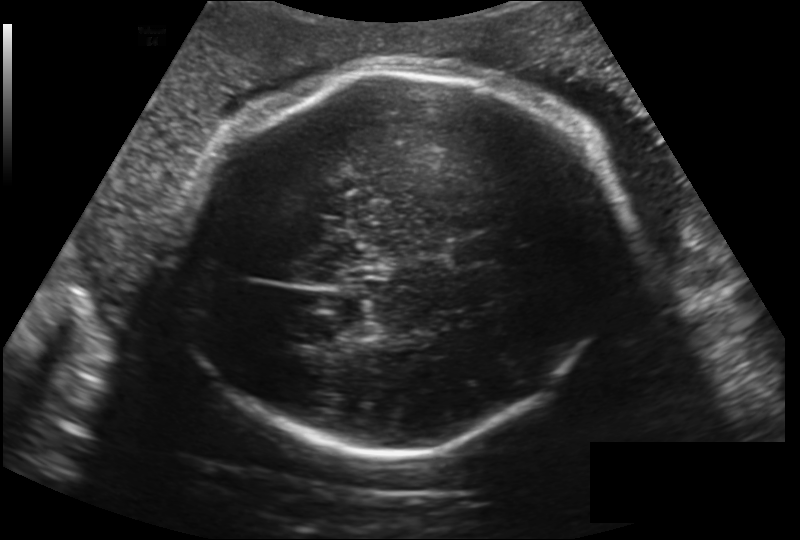
Fetal head ultrasound. Image width: 179.4 mm. Give [x1,y1,x2,y2] bounding boxes for each visible structure among: fetal head, CSP, LV.

Head: [179,62,616,455]